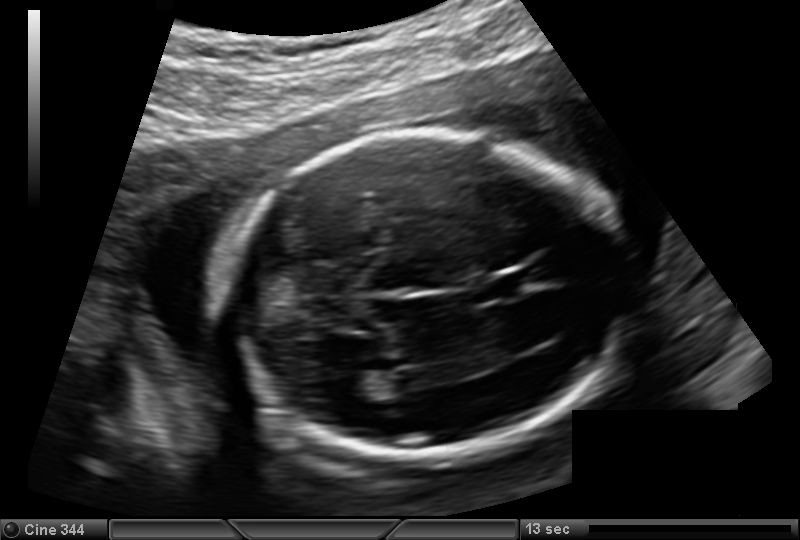
What is the fetal head circumference? Image width is 115.3 mm.

173.4 mm